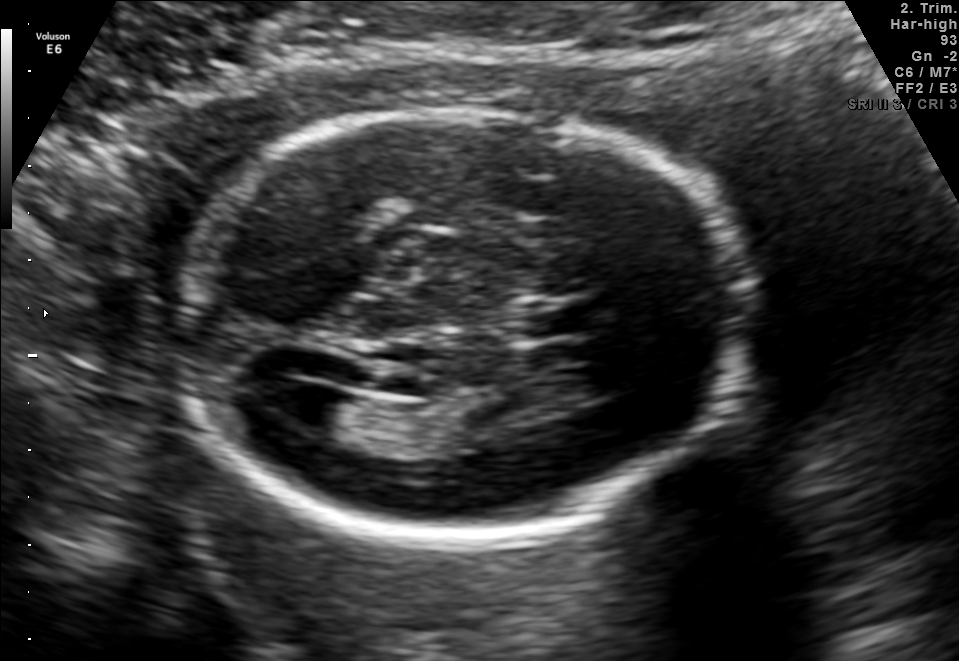
In this fetal brain, trans-ventricular plane, give the bounding box of the cavum septum pellucidum.

[530,301,581,338]